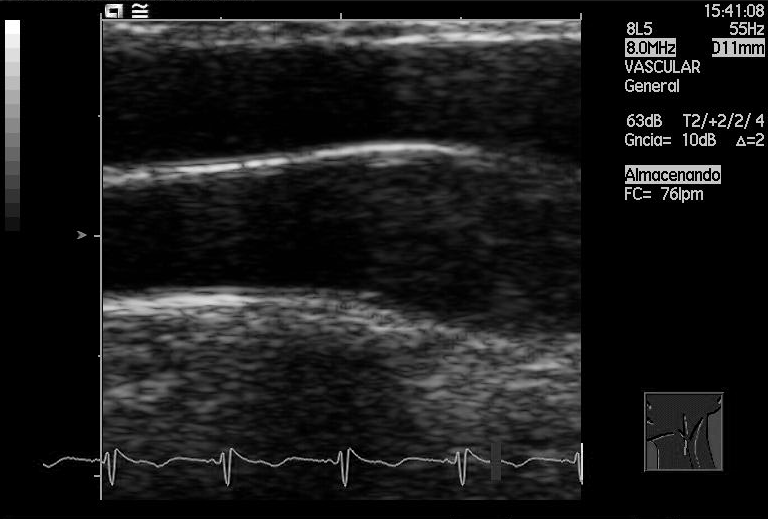
Which standard ultrasound plane is shown: fetal abdomen, fetal brain, fetal femur, fetal thorax, maternal cervix, or other? If it's fetal brain and one of the three standard brain planes (trans-thalamic, trans-cerebellum, trans-ventricular), name which.

Other